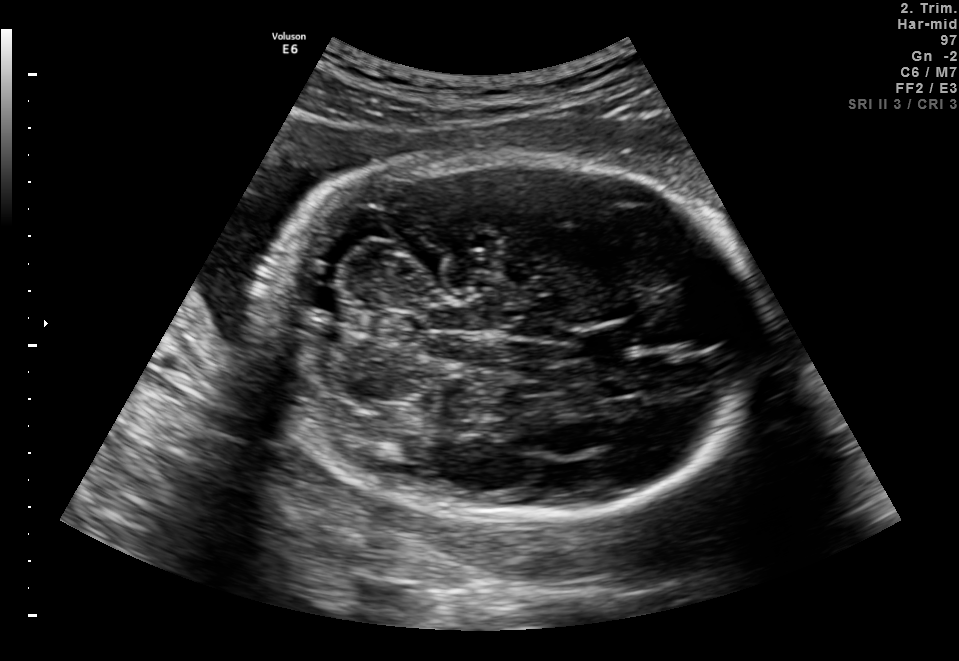
In this fetal brain, trans-cerebellum plane, give the bounding box of the fetal head.

[265,151,760,526]